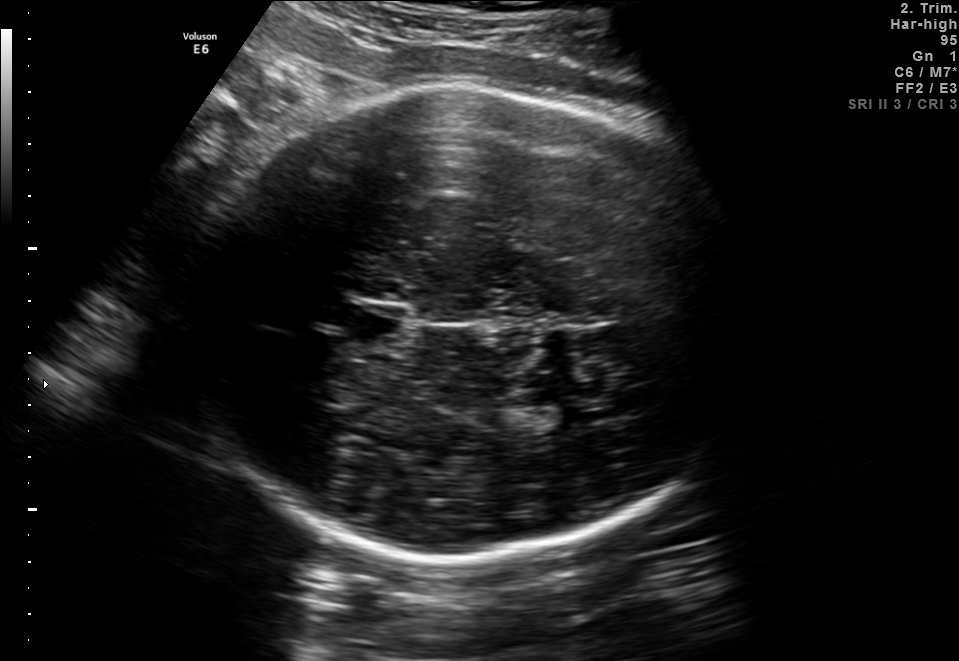
In this fetal brain, trans-thalamic plane, give the bounding box of the cavum septum pellucidum.

[333,301,408,351]